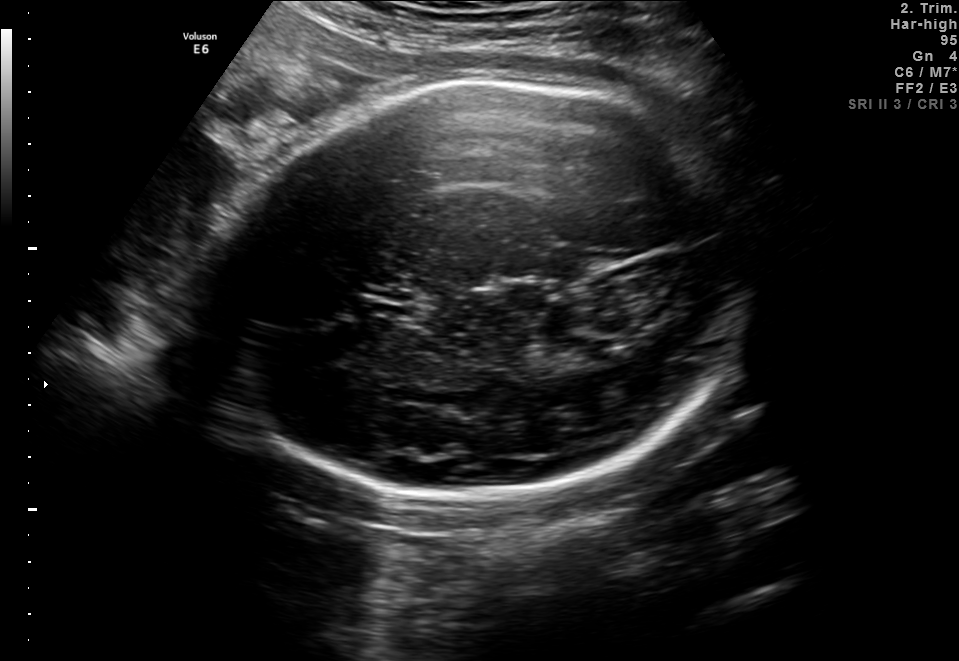
In this fetal brain, trans-thalamic plane, give the bounding box of the fetal head.

[204,76,753,489]